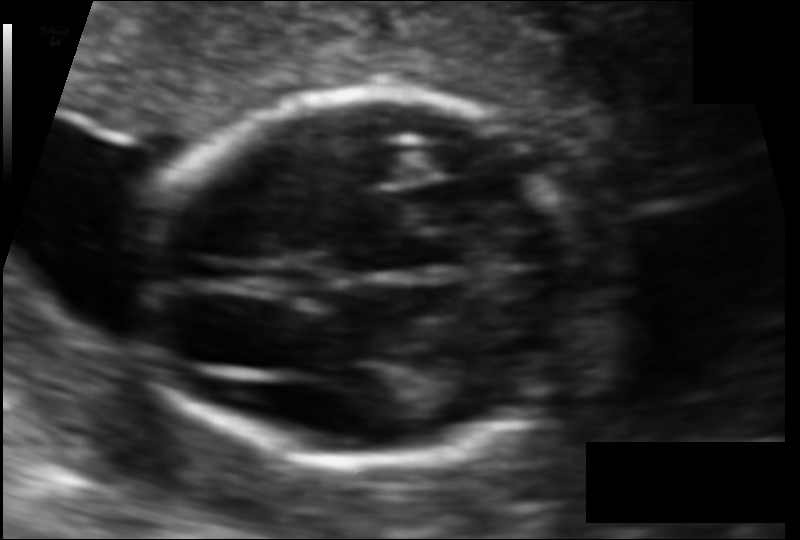
Fetal head ultrasound. Image width: 70.1 mm. Locate the fetal head and, if visible, the cavum septum pellucidum (CSP) and lateral ventricle (LV). Give bounding boxes as [x1,y1,x2,y2].

Head: [145,92,583,464]